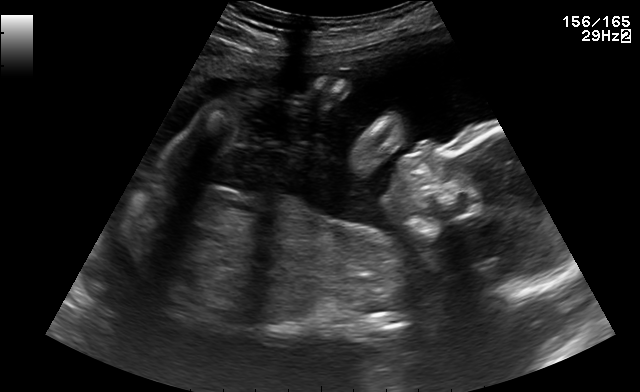
Identify the standard plane in this ultrasound image: fetal abdomen, fetal brain, fetal femur, fetal thorax, maternal cervix, or other. If it's fetal brain and one of the three standard brain planes (trans-thalamic, trans-cerebellum, trans-ventricular), name which.

Other